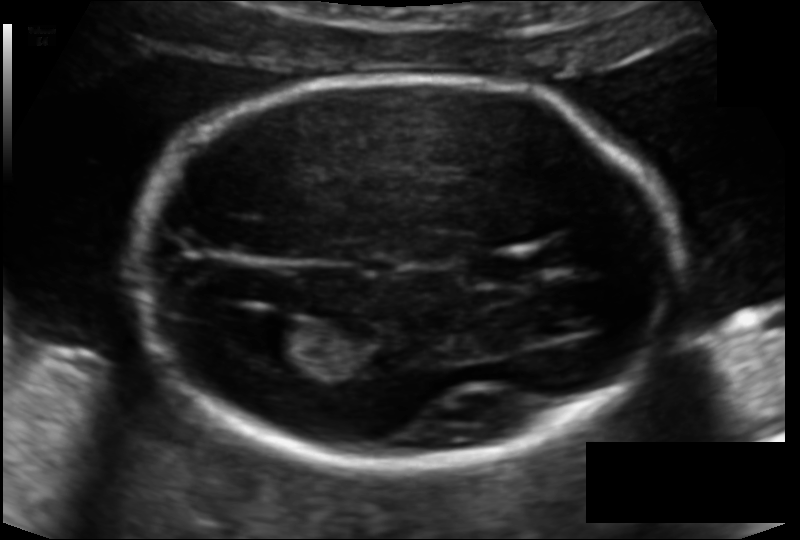
In this fetal head ultrasound, give the bounding box of the cavum septum pellucidum. Image width: 95.2 mm.

[466,246,547,290]